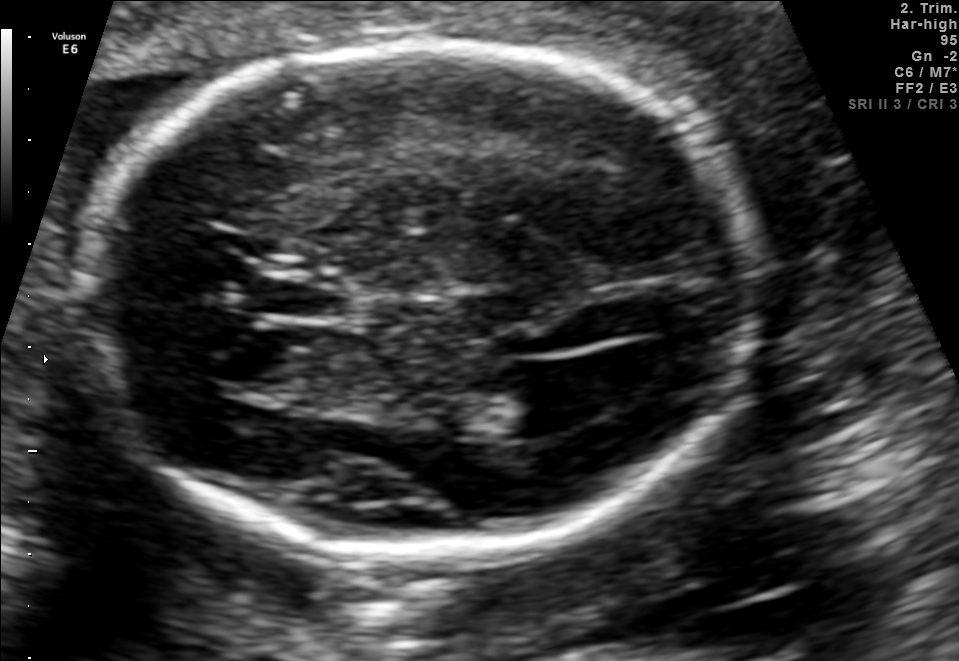
Classify this ultrasound image as one of these — fetal abdomen, fetal brain, fetal femur, fetal thorax, maternal cervix, or other. If it's fetal brain and one of the three standard brain planes (trans-thalamic, trans-cerebellum, trans-ventricular), name which.

Fetal brain (trans-ventricular plane)